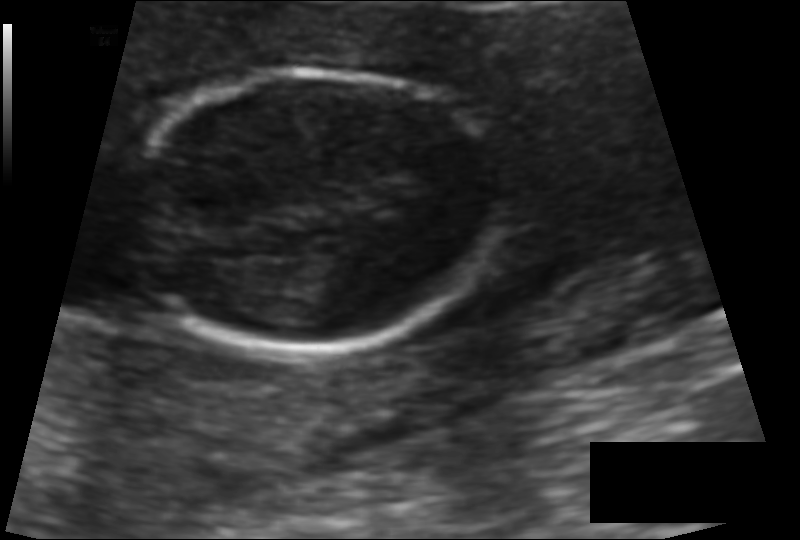
What is the fetal head circumference? Image width is 75.9 mm.

103.8 mm